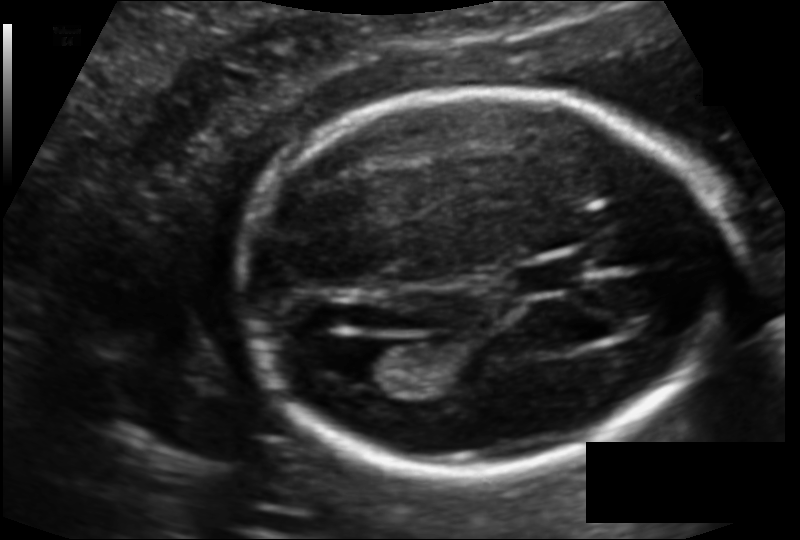
Fetal head ultrasound. Image width: 96.9 mm. Where is the lateral ventricle?

Lateral ventricle bounding box: [334,339,411,387]